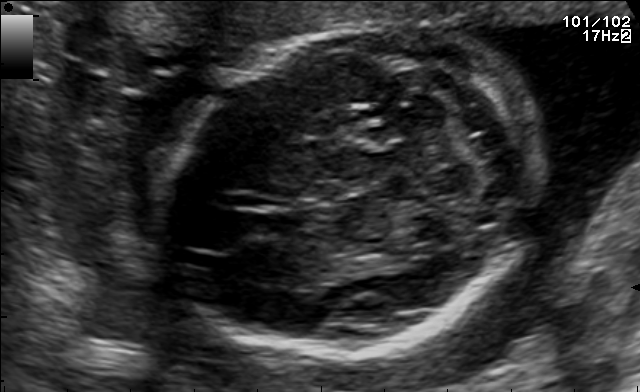
Fetal brain, trans-cerebellum plane. Give [x1,y1,x2,y2] bounding boxes for each visible structure among: fetal head, CSP, LV.

Head: [168,27,532,354]